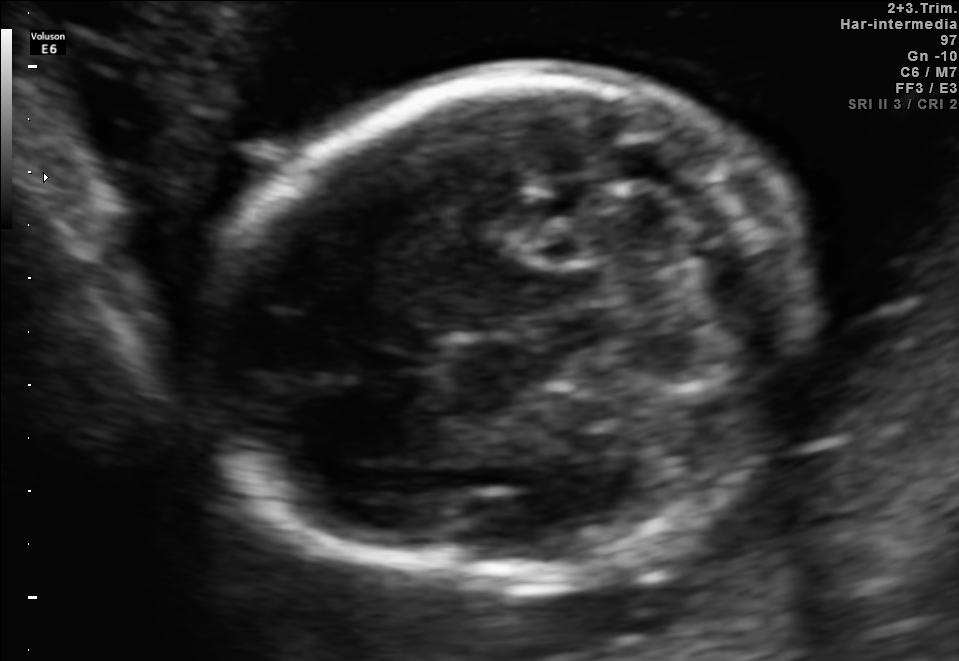
This is a 2D ultrasound frame. Does it show fetal abdomen, fetal brain, fetal femur, fetal thorax, maternal cervix, or other? If it's fetal brain and one of the three standard brain planes (trans-thalamic, trans-cerebellum, trans-ventricular), name which.

Fetal brain (trans-cerebellum plane)